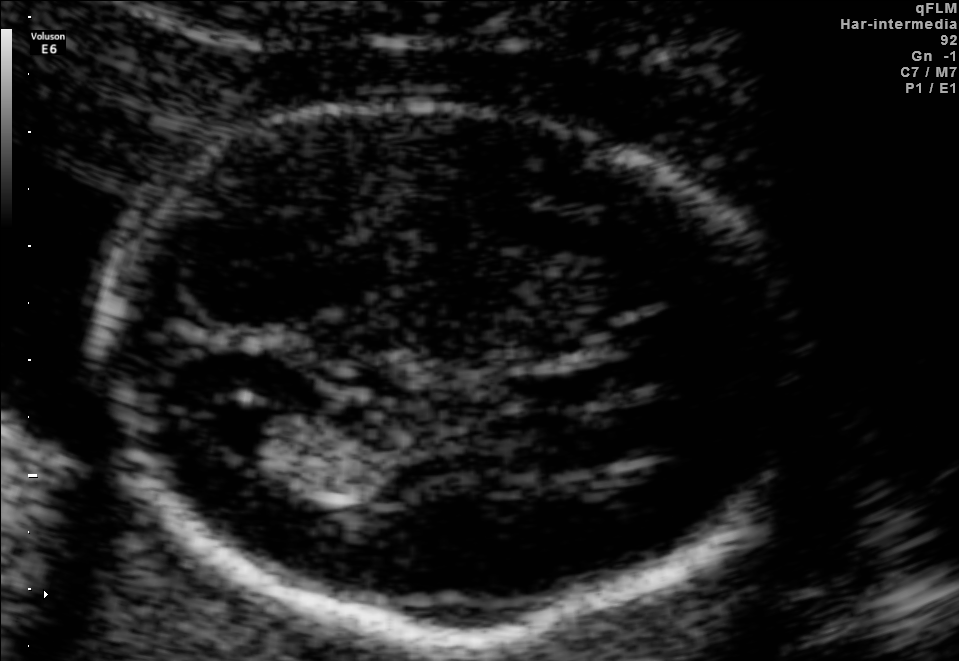
Fetal brain, trans-ventricular plane. Locate the fetal head and, if visible, the cavum septum pellucidum (CSP) and lateral ventricle (LV). Give bounding boxes as [x1,y1,x2,y2].

Head: [83,92,806,649]